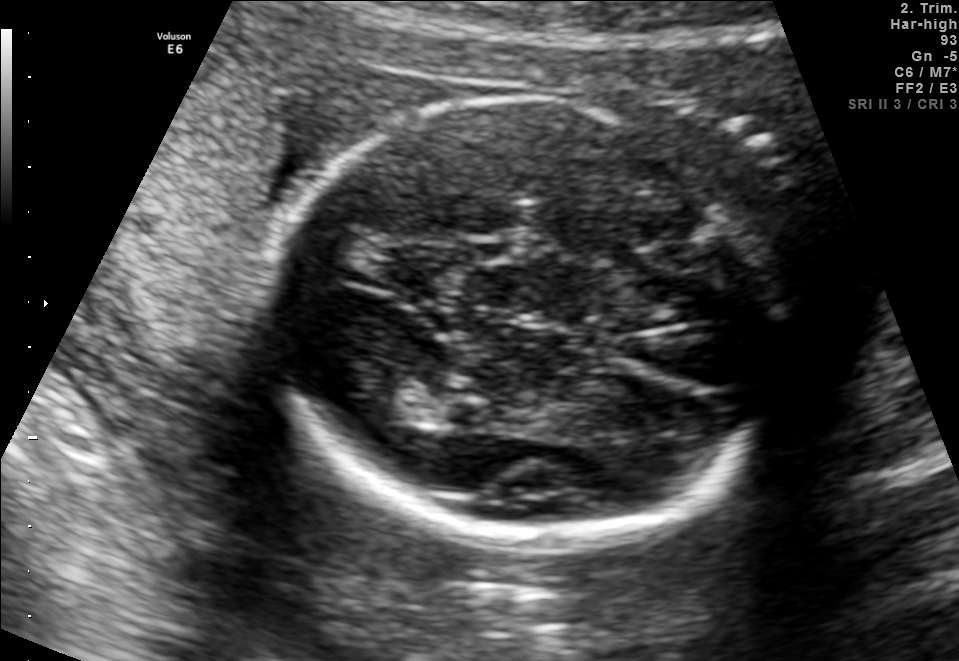
Fetal brain, trans-thalamic plane. Give [x1,y1,x2,y2] bounding boxes for each visible structure among: fetal head, CSP, LV.

Head: [259,97,802,540]
Lateral ventricle: [357,376,452,431]